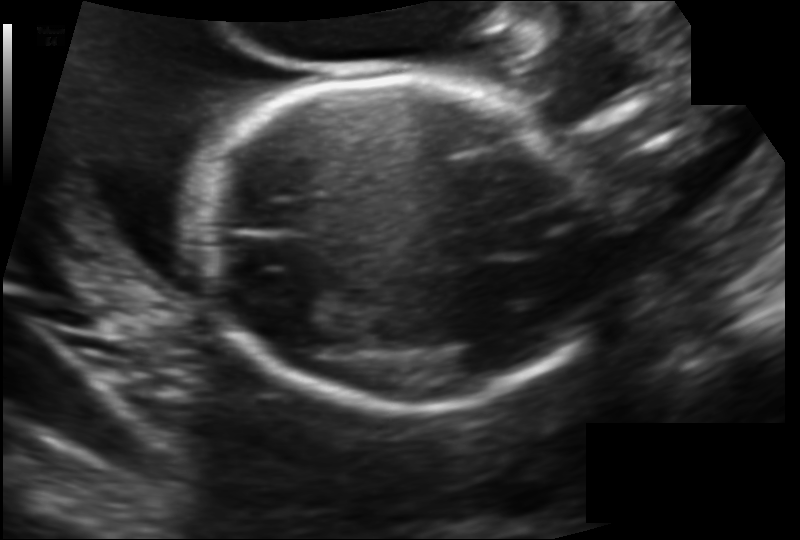
Estimate the fetal head circumference from this 2D ultrasound. Image width: 110.4 mm.

Head circumference: 165.2 mm.